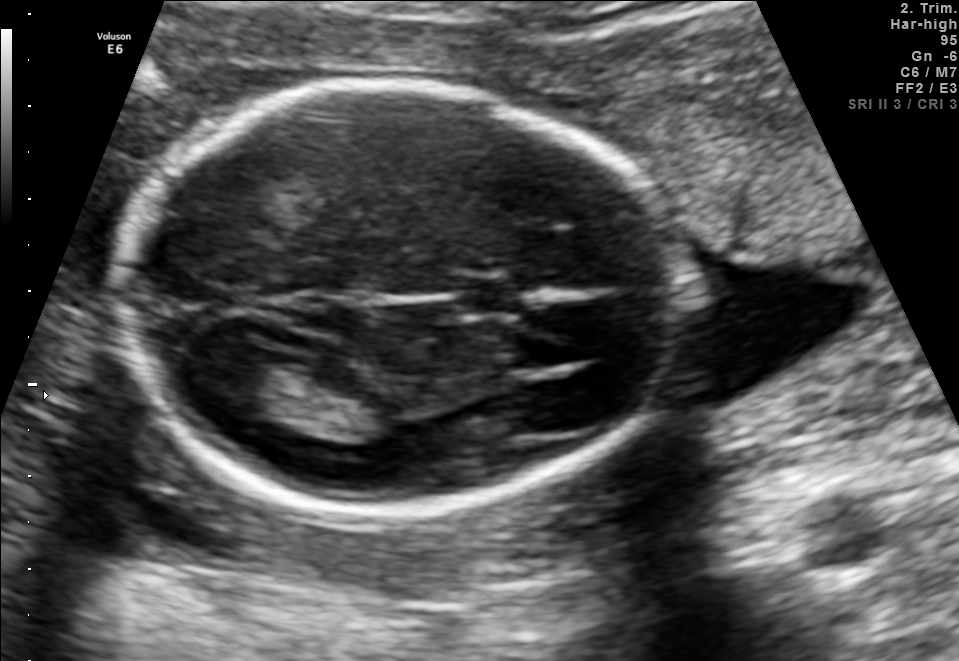
Fetal brain, trans-thalamic plane. Locate the fetal head and, if visible, the cavum septum pellucidum (CSP) and lateral ventricle (LV). Give bounding boxes as [x1,y1,x2,y2].

Head: [117,87,684,514]
CSP: [453,278,522,313]
Lateral ventricle: [208,363,308,416]